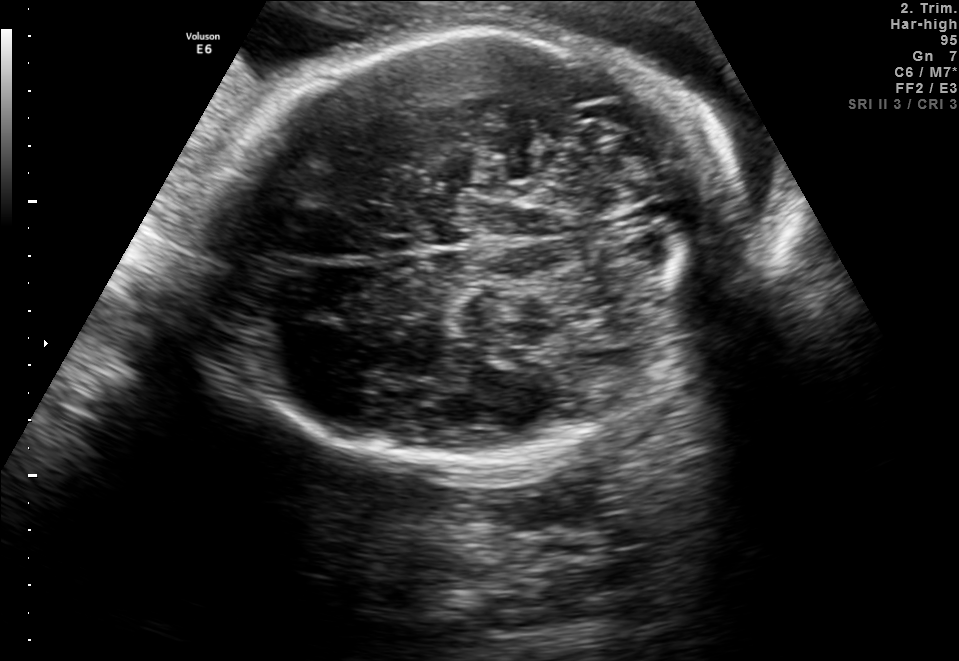
In this fetal brain, trans-cerebellum plane, give bounding boxes for the head outline, cavum septum pellucidum (CSP), and lateral ventricle (LV), where visible.

Head: [219,31,728,462]